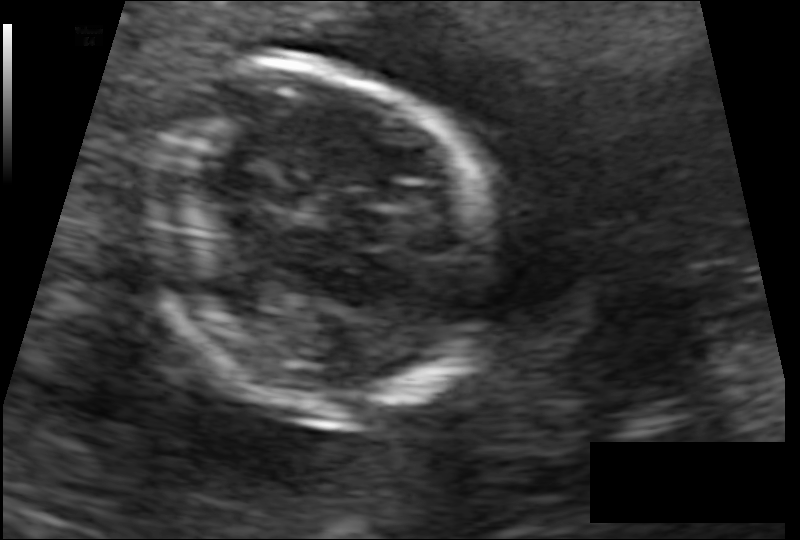
In this fetal head ultrasound, give bounding boxes for the head outline, cavum septum pellucidum (CSP), and lateral ventricle (LV), where visible. Image width: 73.2 mm.

Head: [135,59,486,413]